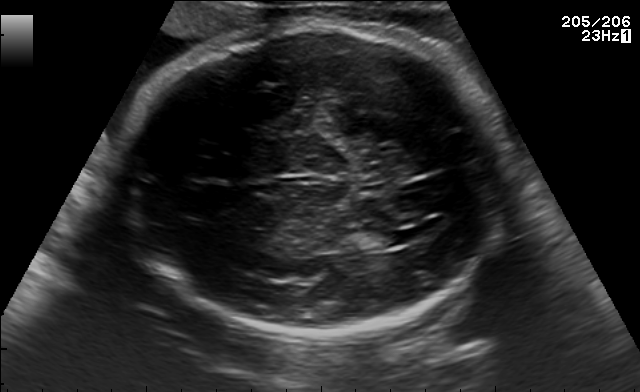
Fetal brain, trans-ventricular plane. Give [x1,y1,x2,y2] bounding boxes for each visible structure among: fetal head, CSP, LV.

Head: [123,24,511,338]